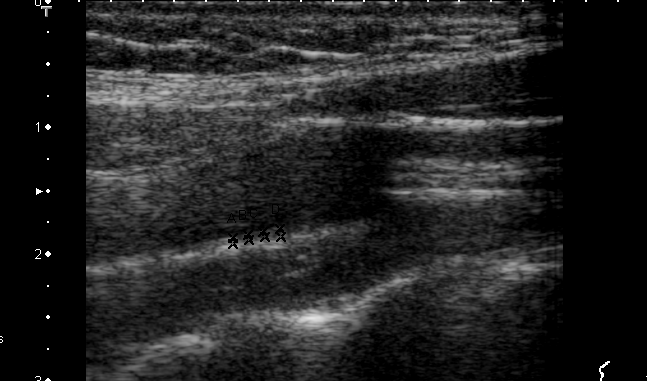
This is a 2D ultrasound frame. Does it show fetal abdomen, fetal brain, fetal femur, fetal thorax, maternal cervix, or other? If it's fetal brain and one of the three standard brain planes (trans-thalamic, trans-cerebellum, trans-ventricular), name which.

Other